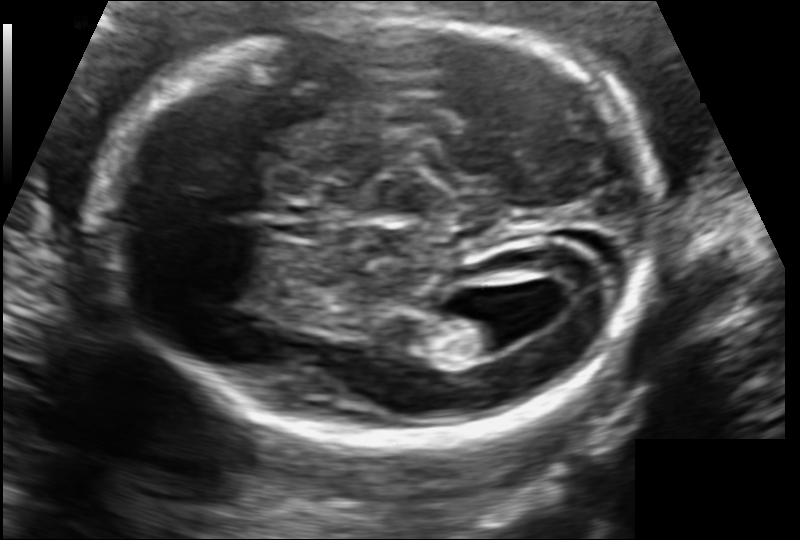
Fetal head ultrasound. Image width: 87.0 mm. Where is the fetal head?

Head bounding box: [111,20,659,440]